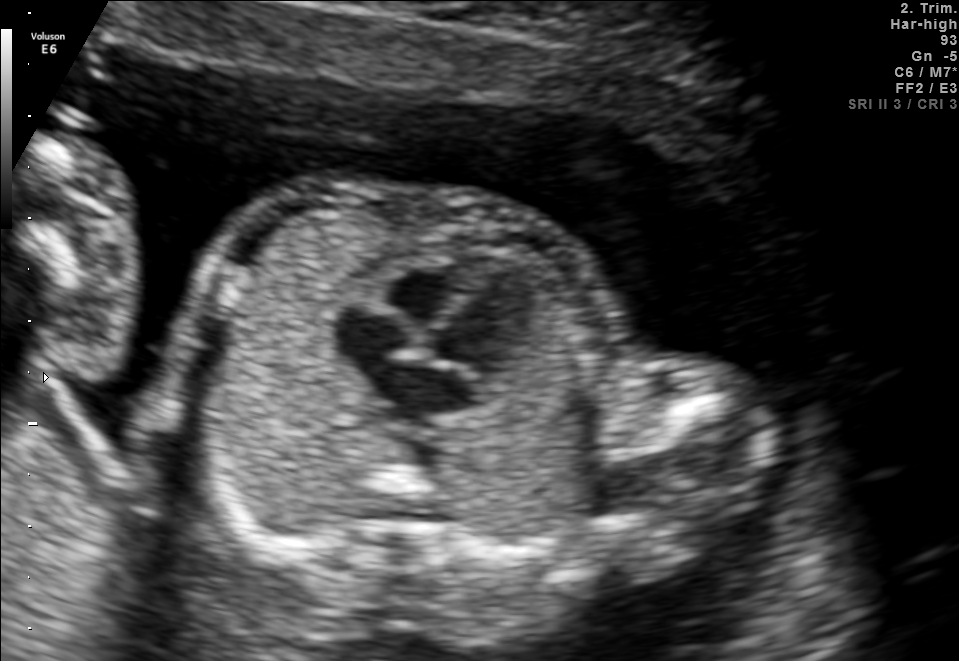
Which standard ultrasound plane is shown: fetal abdomen, fetal brain, fetal femur, fetal thorax, maternal cervix, or other? If it's fetal brain and one of the three standard brain planes (trans-thalamic, trans-cerebellum, trans-ventricular), name which.

Fetal thorax